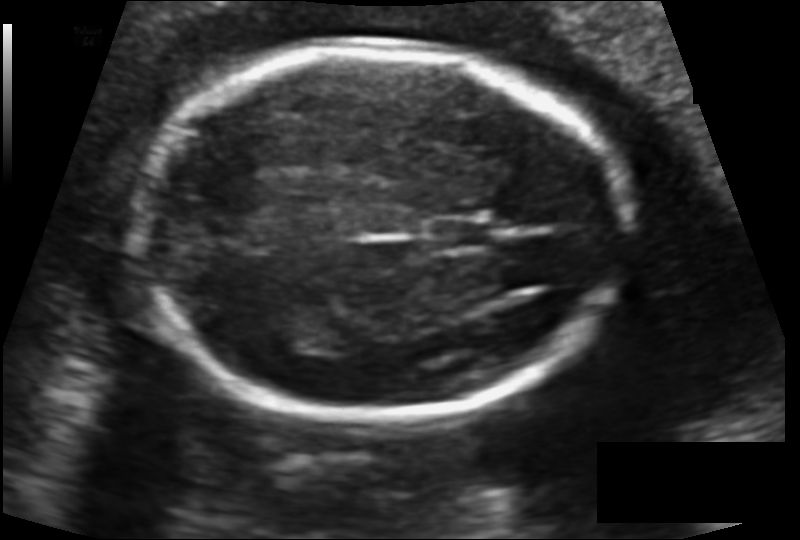
Fetal head ultrasound. Image width: 98.1 mm. Where is the fetal head?

Head bounding box: [134,51,626,417]